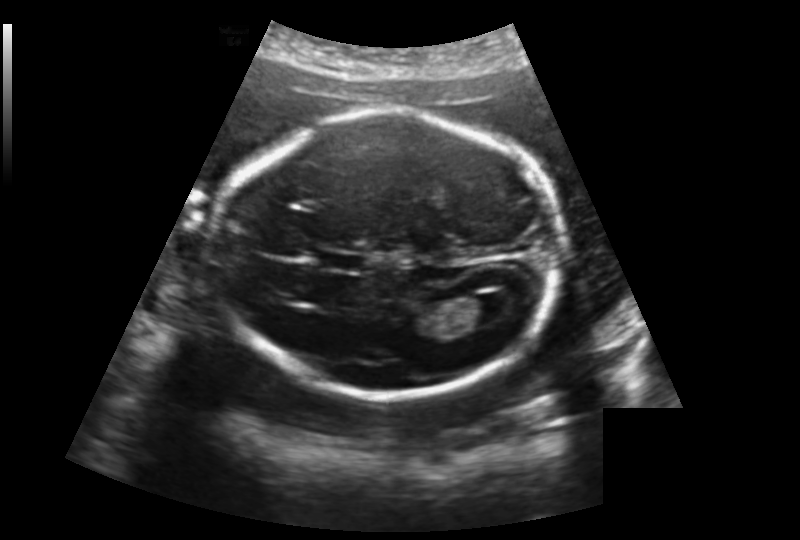
In this fetal head ultrasound, give the bounding box of the lateral ventricle. Image width: 150.3 mm.

[462,289,520,330]